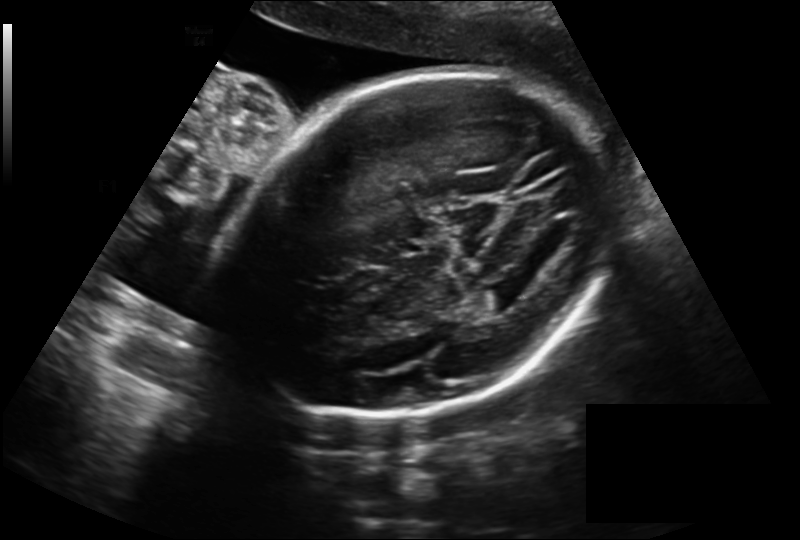
Fetal head ultrasound. Image width: 179.9 mm. Locate the fetal head and, if visible, the cavum septum pellucidum (CSP) and lateral ventricle (LV). Give bounding boxes as [x1,y1,x2,y2].

Head: [227,74,613,419]
Lateral ventricle: [475,270,531,318]